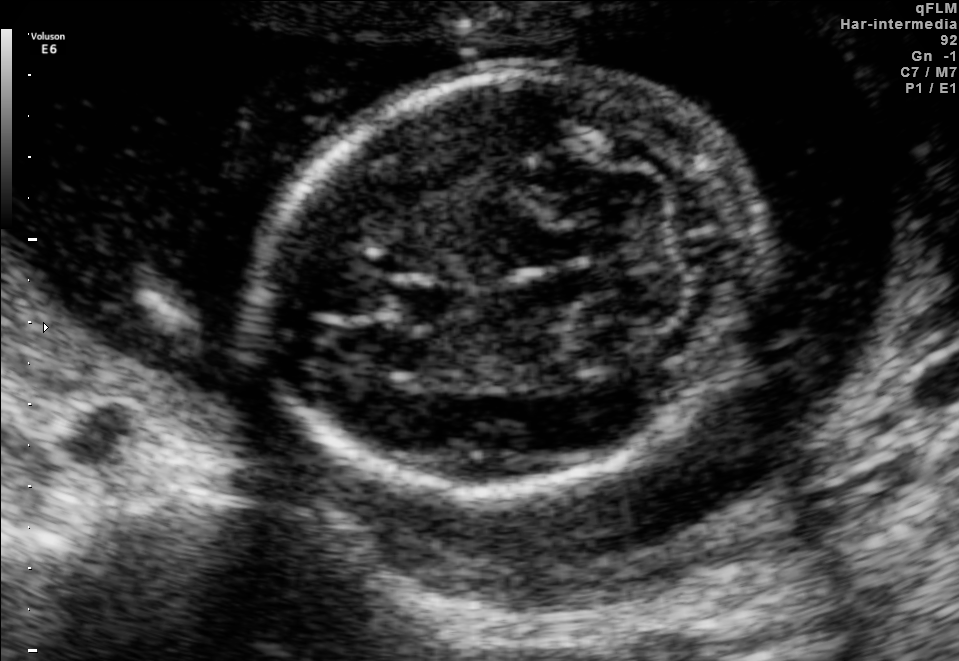
Fetal brain, trans-cerebellum plane. Locate the cavum septum pellucidum.

CSP: [395,279,469,325]